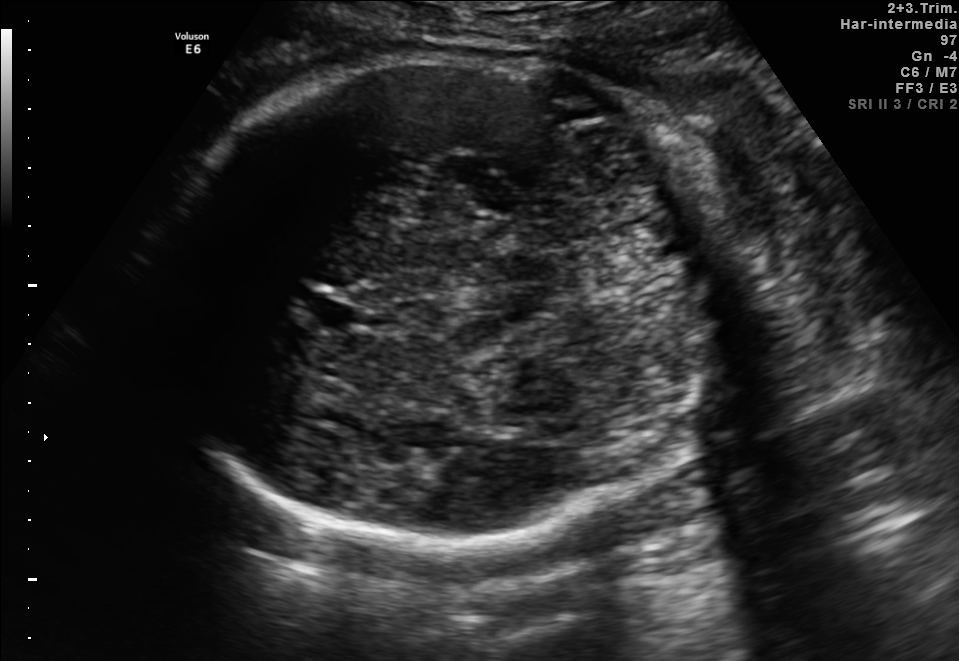
In this fetal brain, trans-thalamic plane, give bounding boxes for the head outline, cavum septum pellucidum (CSP), and lateral ventricle (LV), where visible.

Head: [150,59,715,538]
CSP: [308,294,359,335]